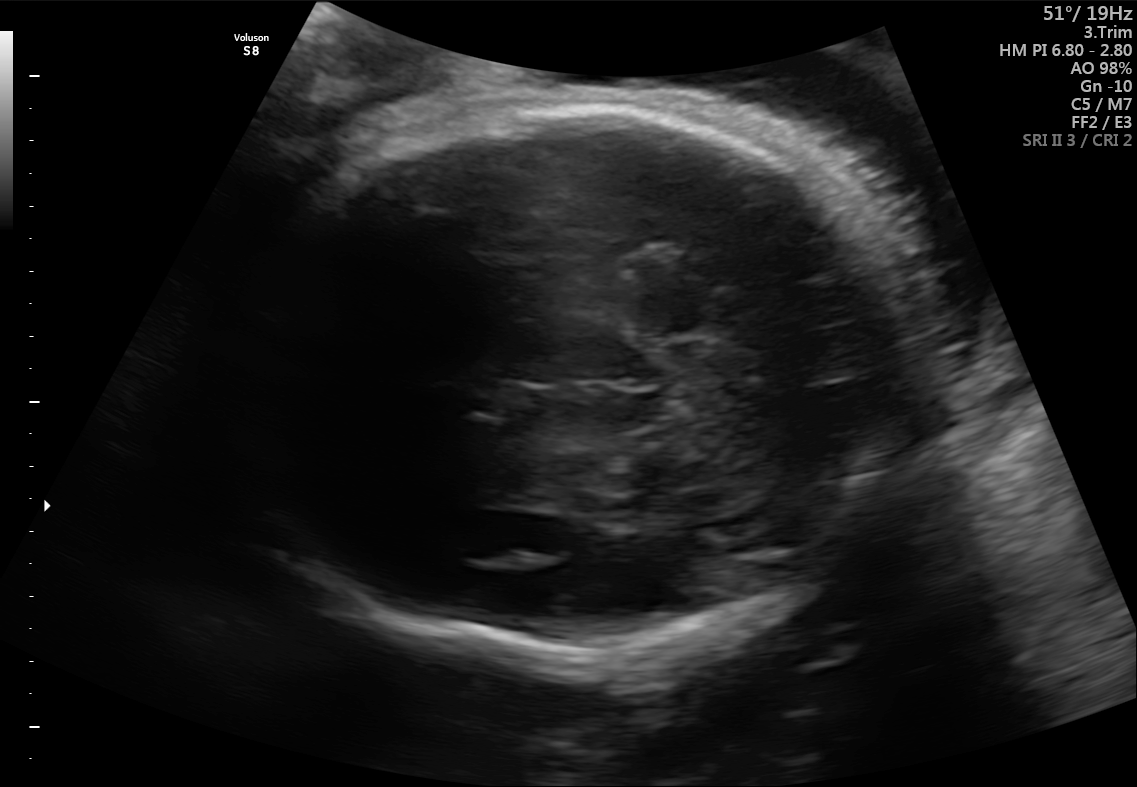
In this fetal brain, trans-thalamic plane, give bounding boxes for the head outline, cavum septum pellucidum (CSP), and lateral ventricle (LV), where visible.

Head: [210,98,934,656]